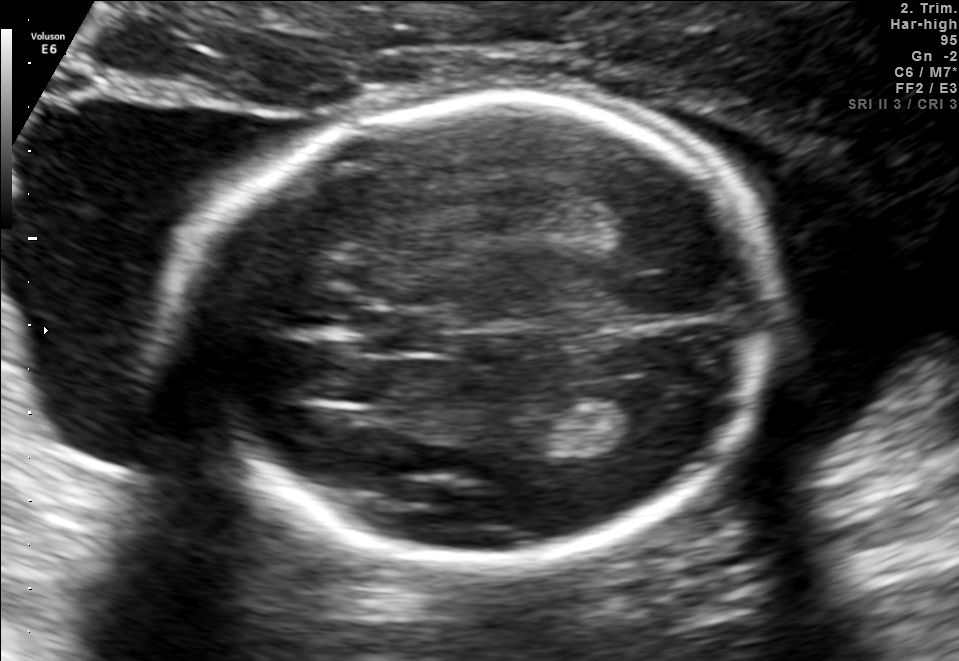
Fetal brain, trans-thalamic plane. Locate the lateral ventricle.

Lateral ventricle: [574,372,673,456]